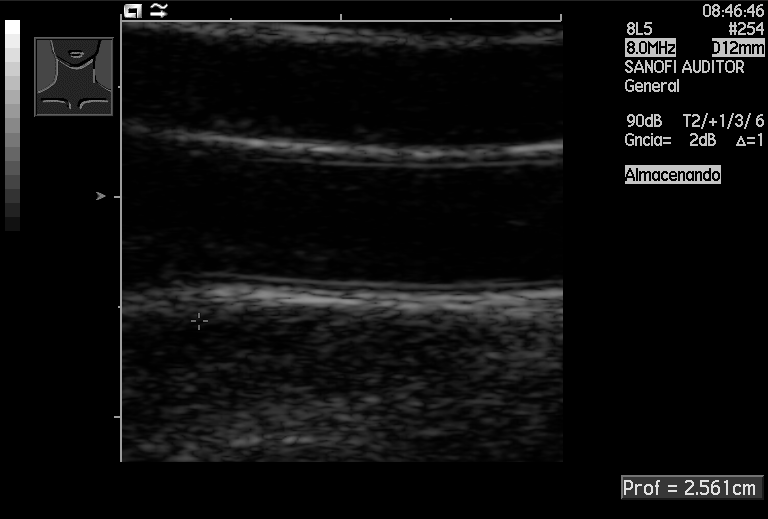
Classify this ultrasound image as one of these — fetal abdomen, fetal brain, fetal femur, fetal thorax, maternal cervix, or other. If it's fetal brain and one of the three standard brain planes (trans-thalamic, trans-cerebellum, trans-ventricular), name which.

Other